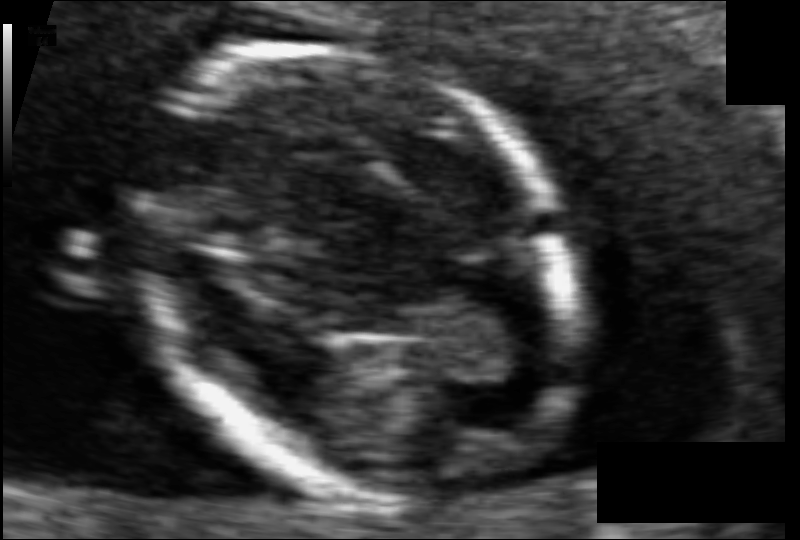
What is the fetal head circumference? Image width is 48.9 mm.

88.2 mm